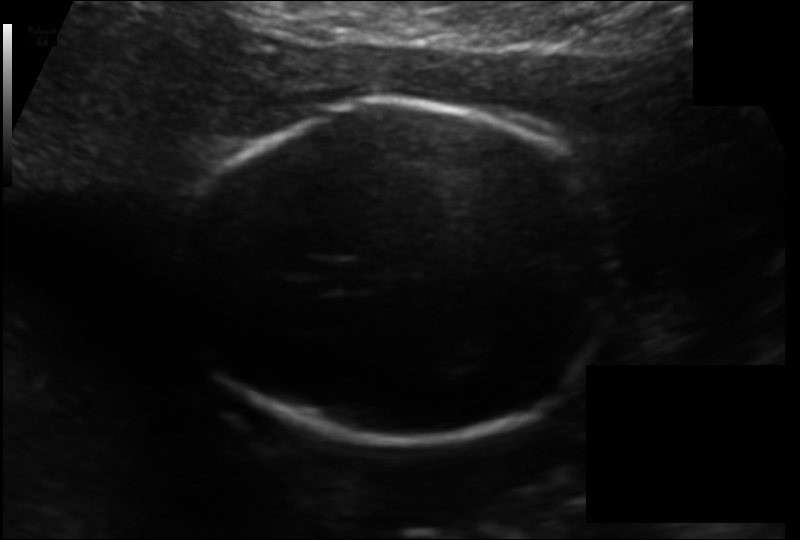
Measure the fetal head circumference shown in this ultrasound image. Image width: 106.3 mm.

Head circumference: 168.1 mm.